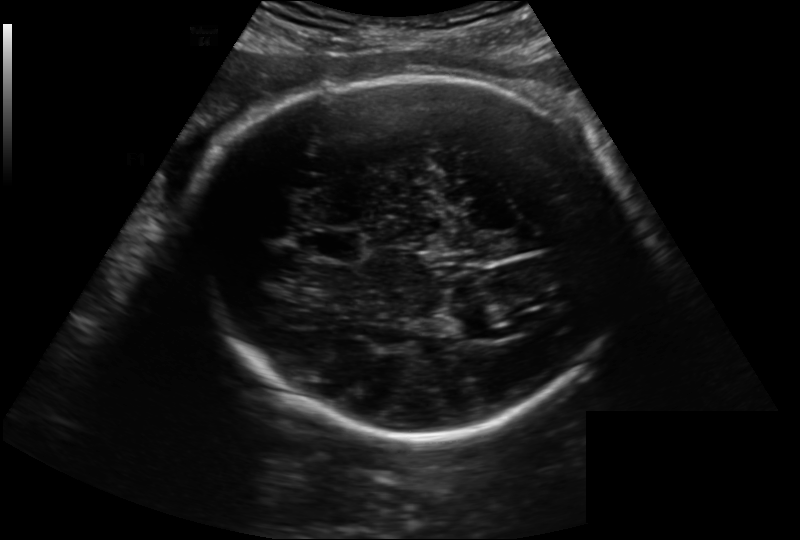
Fetal head ultrasound. Image width: 177.3 mm. Where is the lateral ventricle?

Lateral ventricle bounding box: [488,313,537,344]